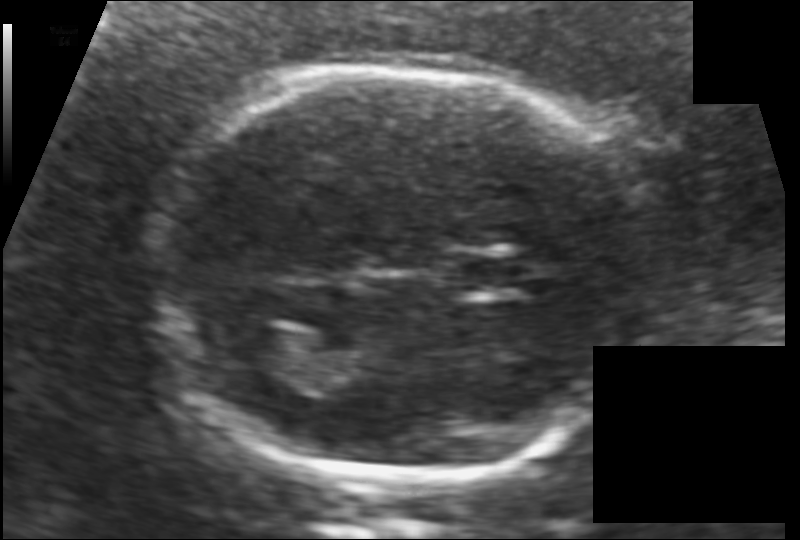
What is the fetal head circumference? Image width is 94.0 mm.

171.4 mm